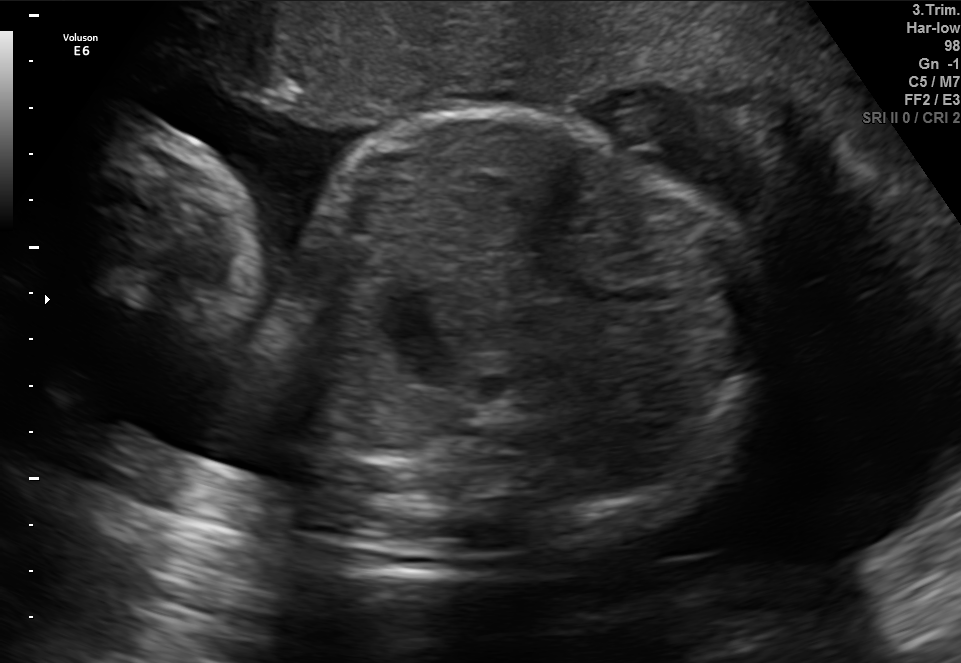
Classify this ultrasound image as one of these — fetal abdomen, fetal brain, fetal femur, fetal thorax, maternal cervix, or other. If it's fetal brain and one of the three standard brain planes (trans-thalamic, trans-cerebellum, trans-ventricular), name which.

Fetal abdomen